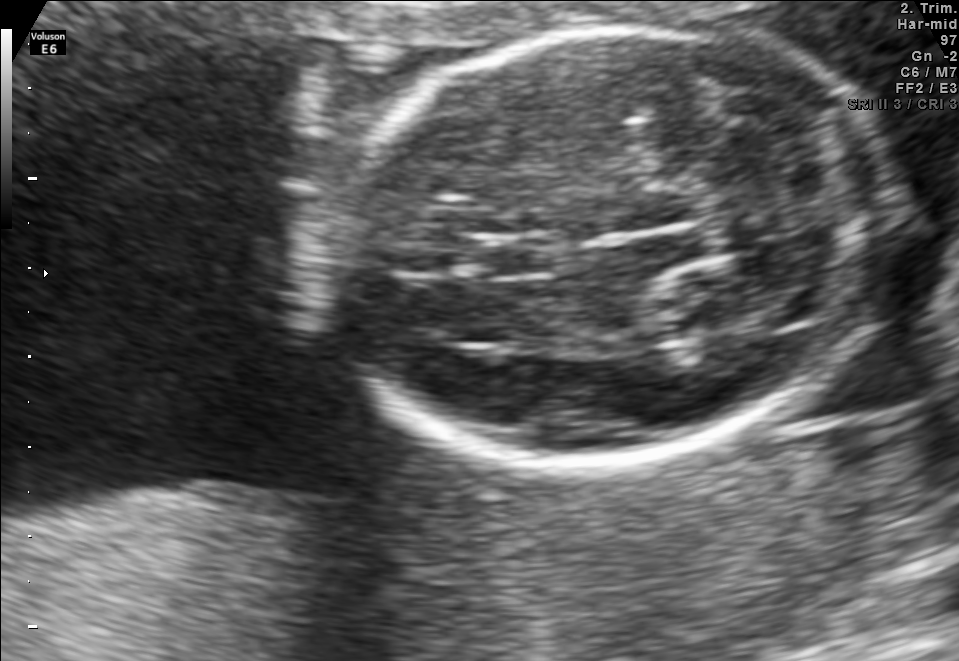
Fetal brain, trans-thalamic plane. Locate the cavum septum pellucidum.

CSP: [475,236,559,276]